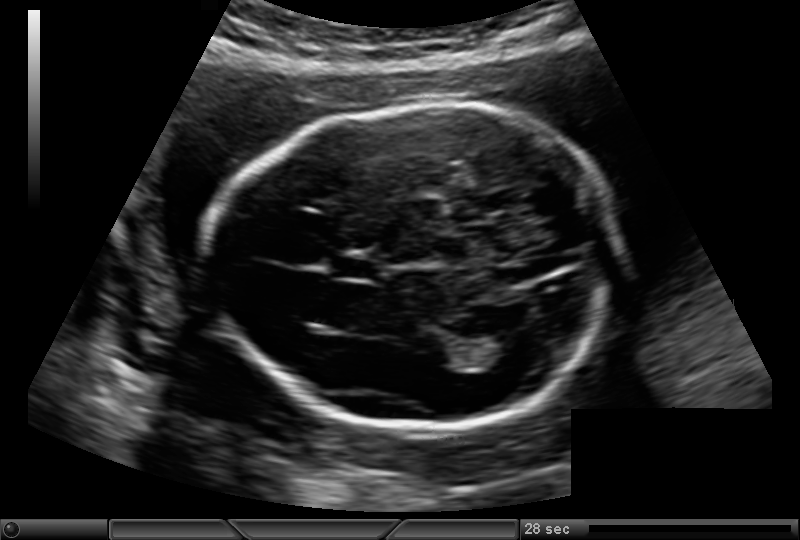
Estimate the fetal head circumference from this 2D ultrasound. Image width: 117.2 mm.

Head circumference: 178.0 mm.